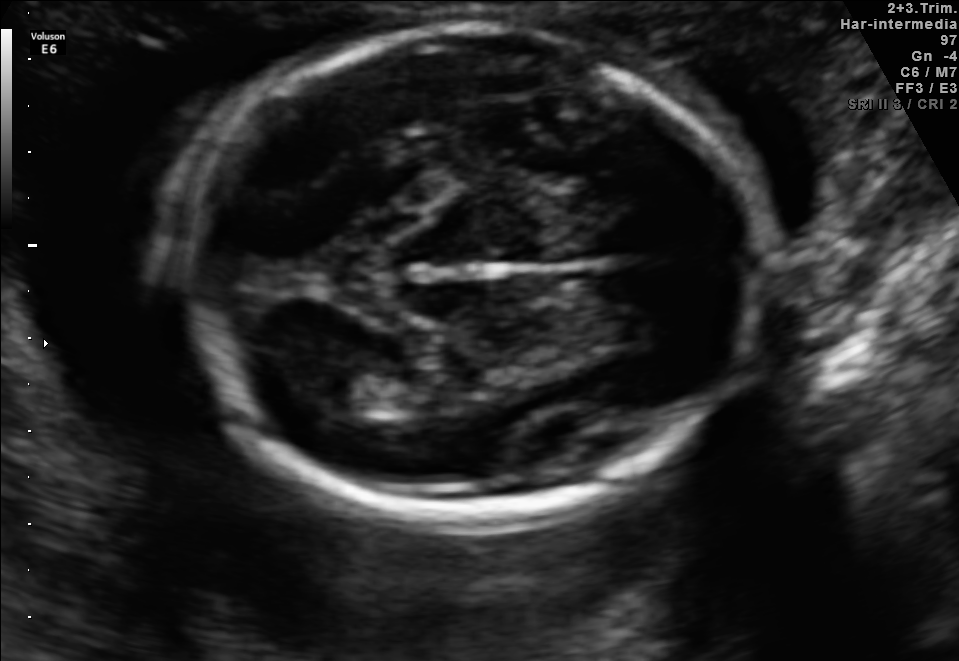
In this fetal brain, trans-thalamic plane, give bounding boxes for the head outline, cavum septum pellucidum (CSP), and lateral ventricle (LV), where visible.

Head: [183,27,768,518]
Lateral ventricle: [318,367,414,419]